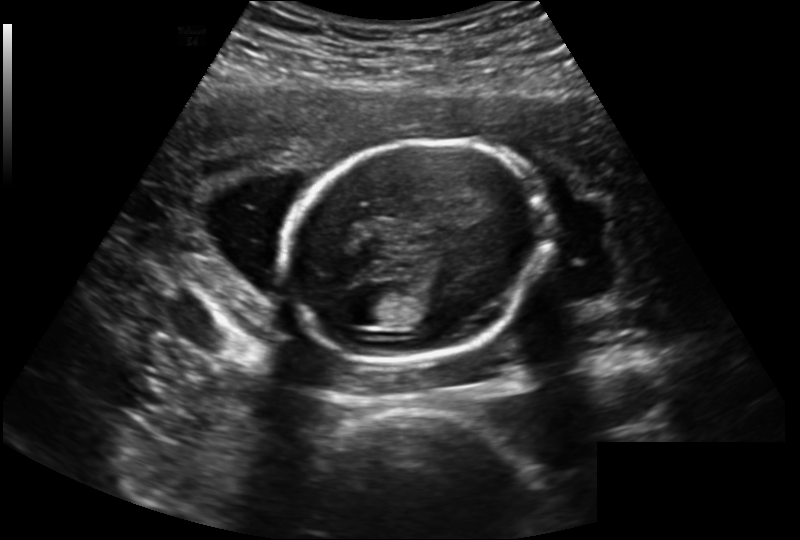
Fetal head ultrasound. Image width: 161.7 mm. Locate the fetal head.

Head: [283,140,551,364]